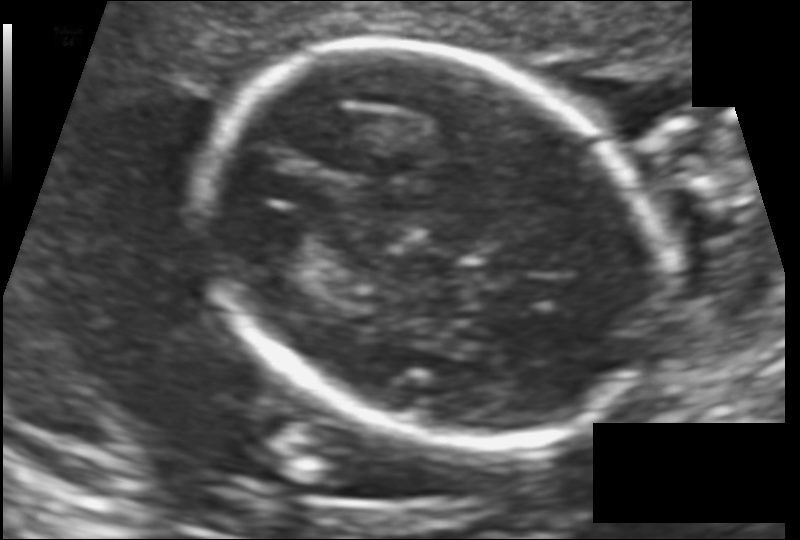
Fetal head ultrasound. Image width: 101.0 mm. Where is the fetal head?

Head bounding box: [199,46,652,442]